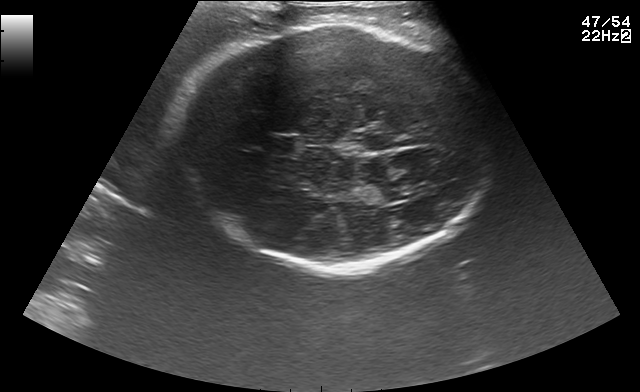
Fetal brain, trans-thalamic plane. Where is the cavum septum pellucidum?

CSP bounding box: [266,136,295,153]